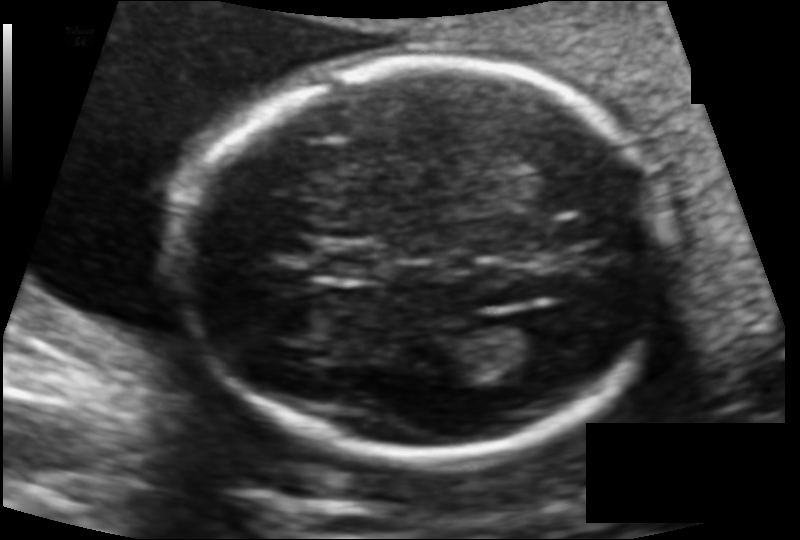
Fetal head ultrasound. Image width: 91.4 mm. Where is the cavum septum pellucidum?

CSP bounding box: [311,239,386,283]